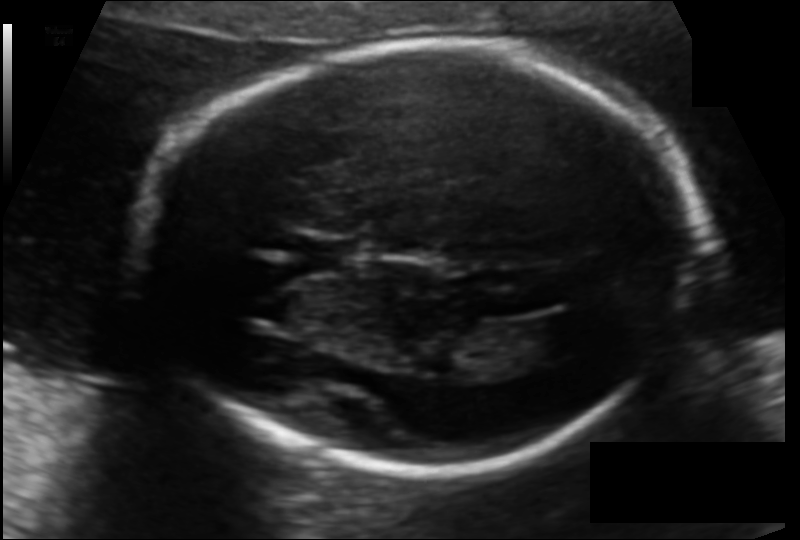
Fetal head ultrasound. Image width: 97.4 mm. Locate the lateral ventricle.

Lateral ventricle: [512,309,589,365]